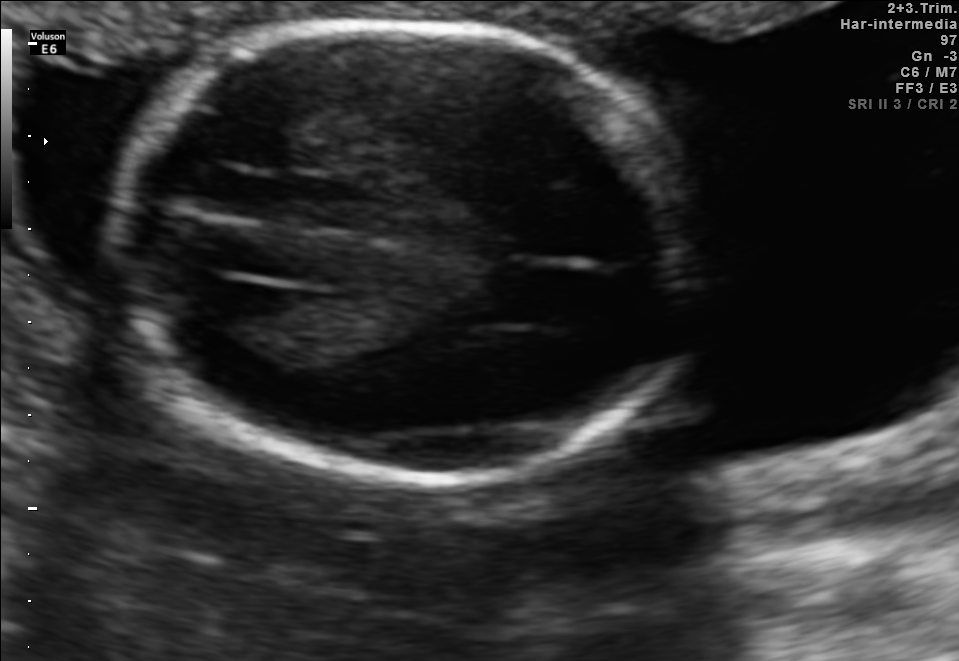
Identify the standard plane in this ultrasound image: fetal abdomen, fetal brain, fetal femur, fetal thorax, maternal cervix, or other. If it's fetal brain and one of the three standard brain planes (trans-thalamic, trans-cerebellum, trans-ventricular), name which.

Fetal brain (trans-thalamic plane)